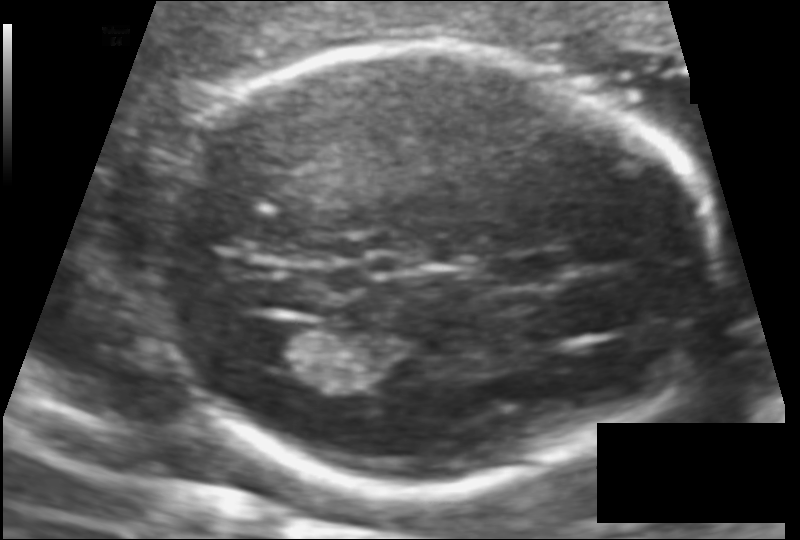
Fetal head ultrasound. Image width: 84.7 mm. Where is the cavum septum pellucidum?

CSP bounding box: [487,247,574,293]